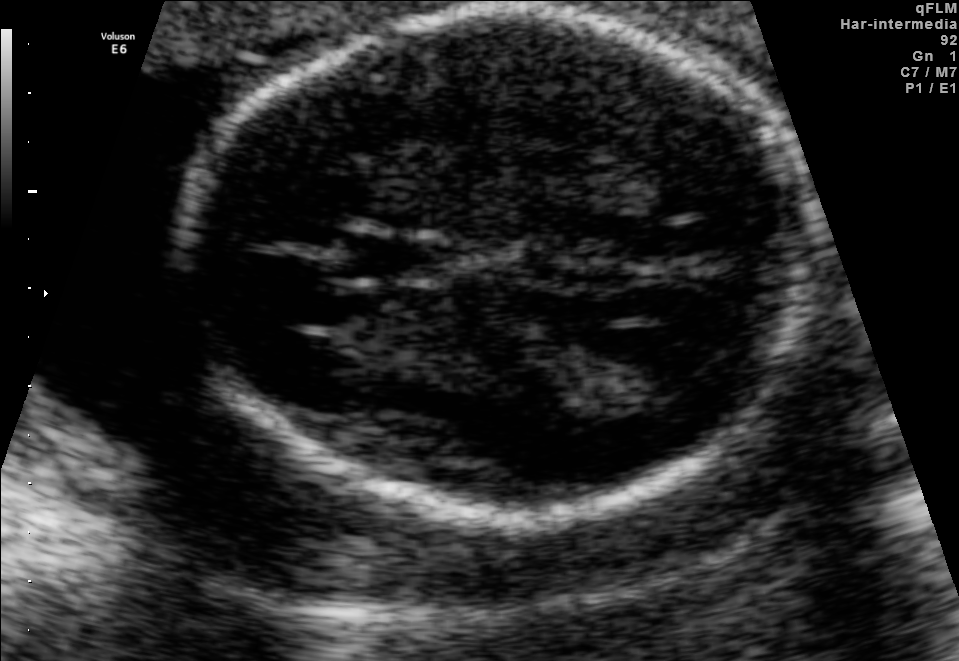
Fetal brain, trans-thalamic plane. Locate the lateral ventricle.

Lateral ventricle: [572,312,724,424]